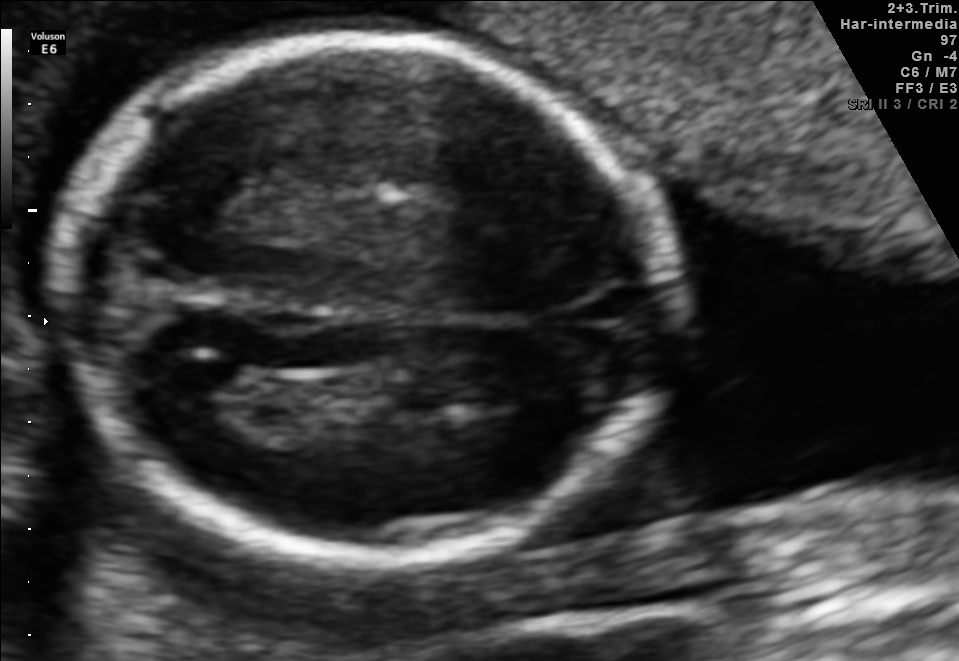
Fetal brain, trans-thalamic plane. Give [x1,y1,x2,y2] bounding boxes for each visible structure among: fetal head, CSP, LV.

Head: [60,38,671,559]
Lateral ventricle: [226,379,361,433]